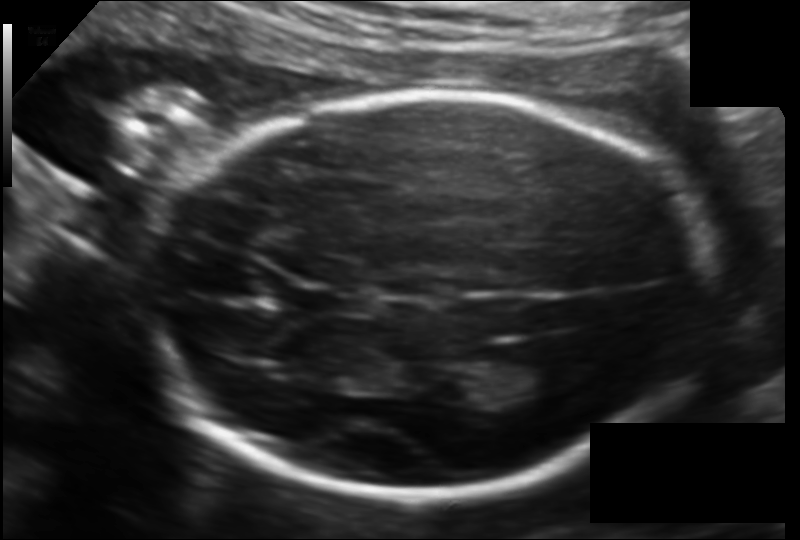
In this fetal head ultrasound, give the bounding box of the cavum septum pellucidum. Image width: 103.8 mm.

[288,283,348,318]